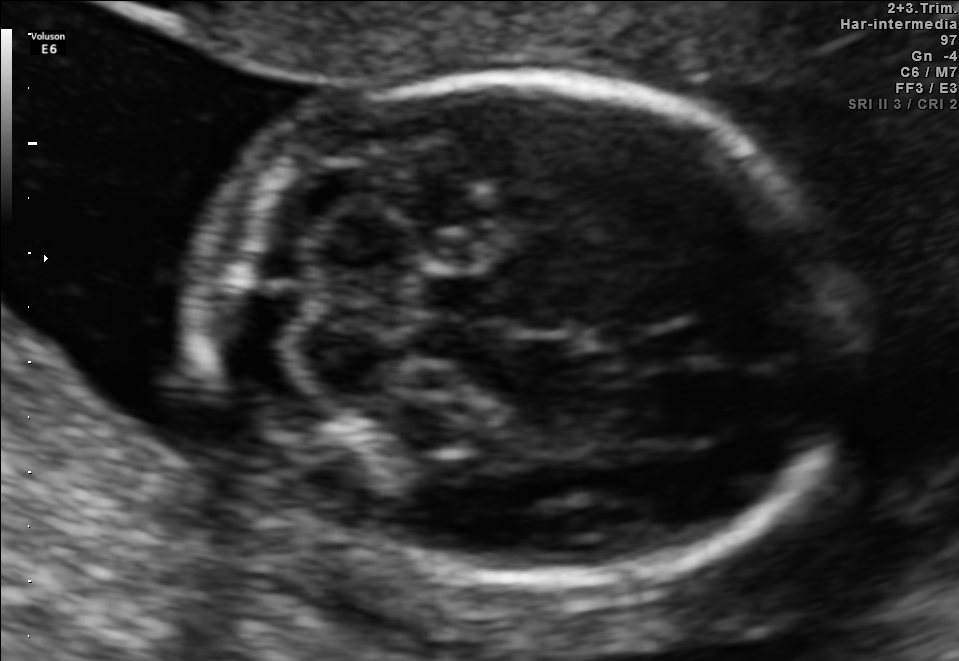
Fetal brain, trans-cerebellum plane. Give [x1,y1,x2,y2] bounding boxes for each visible structure among: fetal head, CSP, LV.

Head: [193,78,852,581]